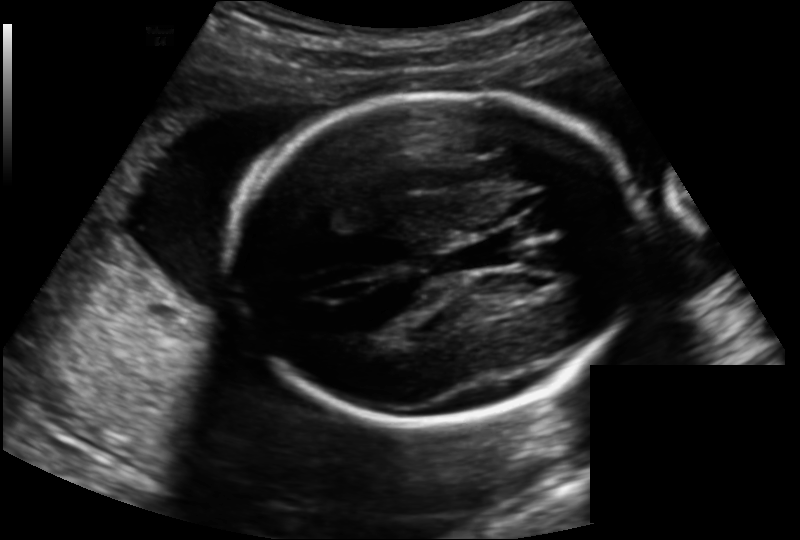
Measure the fetal head circumference shown in this ultrasound image. Image width: 130.7 mm.

Head circumference: 196.5 mm.